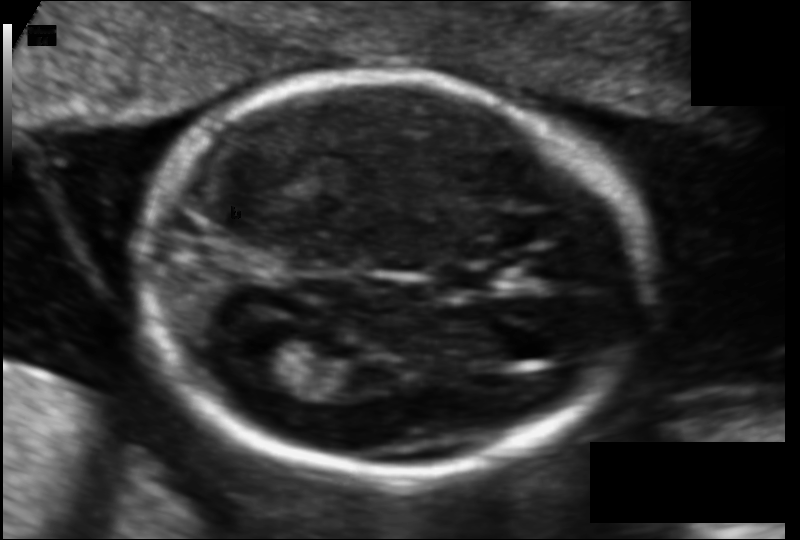
Fetal head ultrasound. Image width: 83.2 mm. Locate the lateral ventricle.

Lateral ventricle: [223,314,313,391]